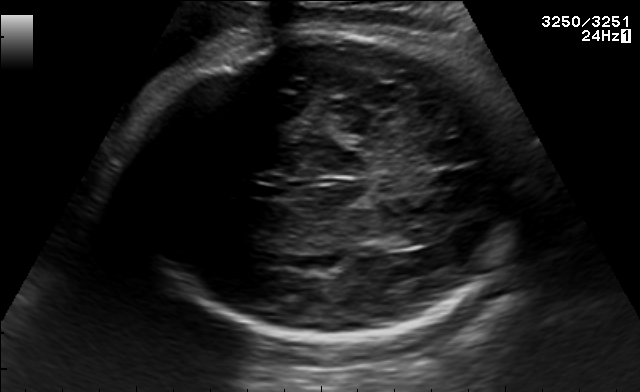
Fetal brain, trans-thalamic plane. Locate the fetal head.

Head: [124,33,517,339]